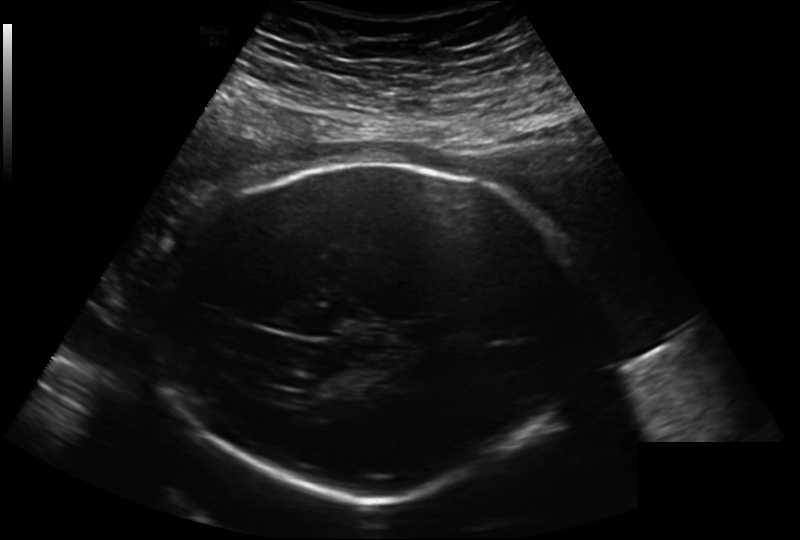
Estimate the fetal head circumference from this 2D ultrasound.

Head circumference: 298.8 mm (image width 192.6 mm).